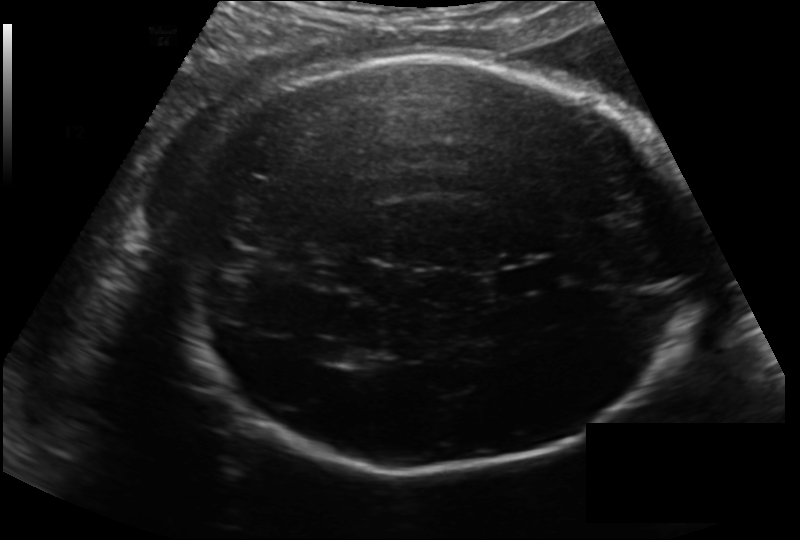
Measure the fetal head circumference shown in this ultrasound image. Image width: 146.5 mm.

Head circumference: 274.4 mm.